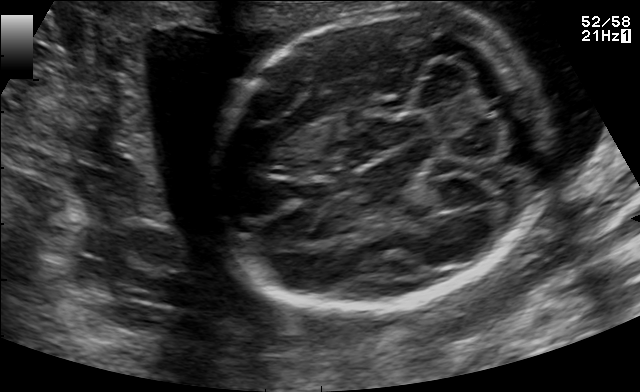
Fetal brain, trans-cerebellum plane. Locate the fetal head and, if visible, the cavum septum pellucidum (CSP) and lateral ventricle (LV). Give bounding boxes as [x1,y1,x2,y2].

Head: [220,9,537,311]
CSP: [291,175,340,211]